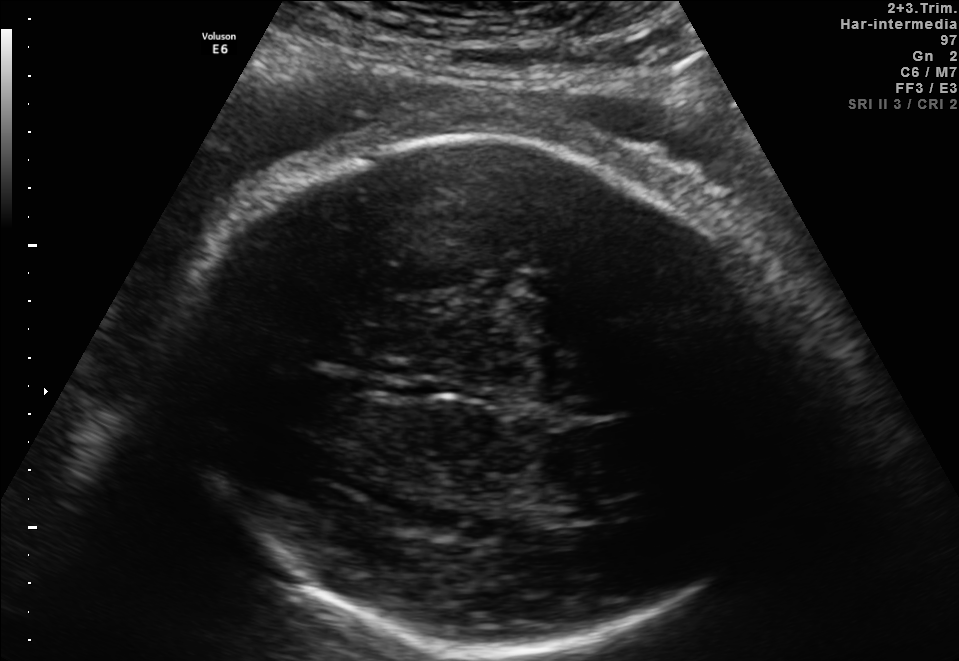
Fetal brain, trans-thalamic plane. Locate the fetal head and, if visible, the cavum septum pellucidum (CSP) and lateral ventricle (LV). Give bounding boxes as [x1,y1,x2,y2].

Head: [178,136,791,651]